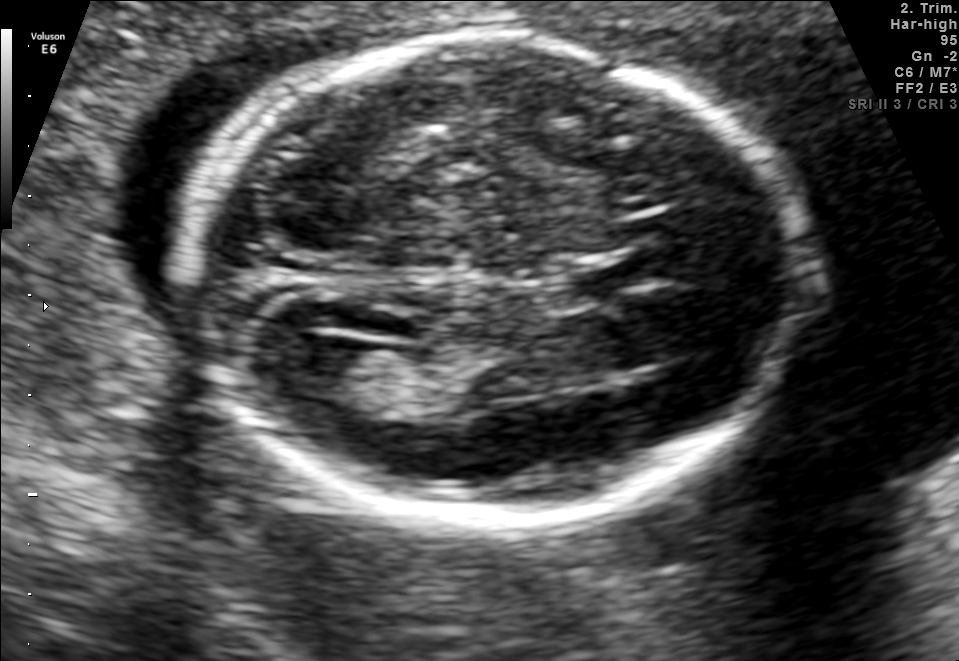
In this fetal brain, trans-ventricular plane, give the bounding box of the lateral ventricle.

[264,326,377,409]